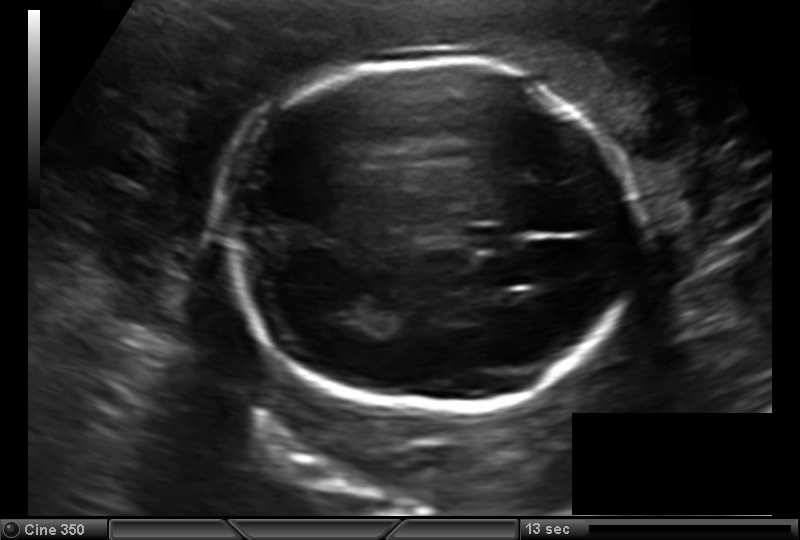
Fetal head ultrasound. Image width: 125.6 mm. Locate the fetal head and, if visible, the cavum septum pellucidum (CSP) and lateral ventricle (LV). Give bounding boxes as [x1,y1,x2,y2].

Head: [223,60,642,408]
CSP: [466,226,518,248]
Lateral ventricle: [325,285,379,329]